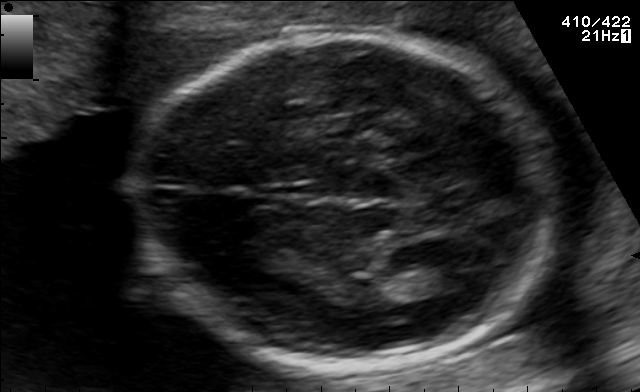
Fetal brain, trans-thalamic plane. Where is the fetal head?

Head bounding box: [135,34,557,365]